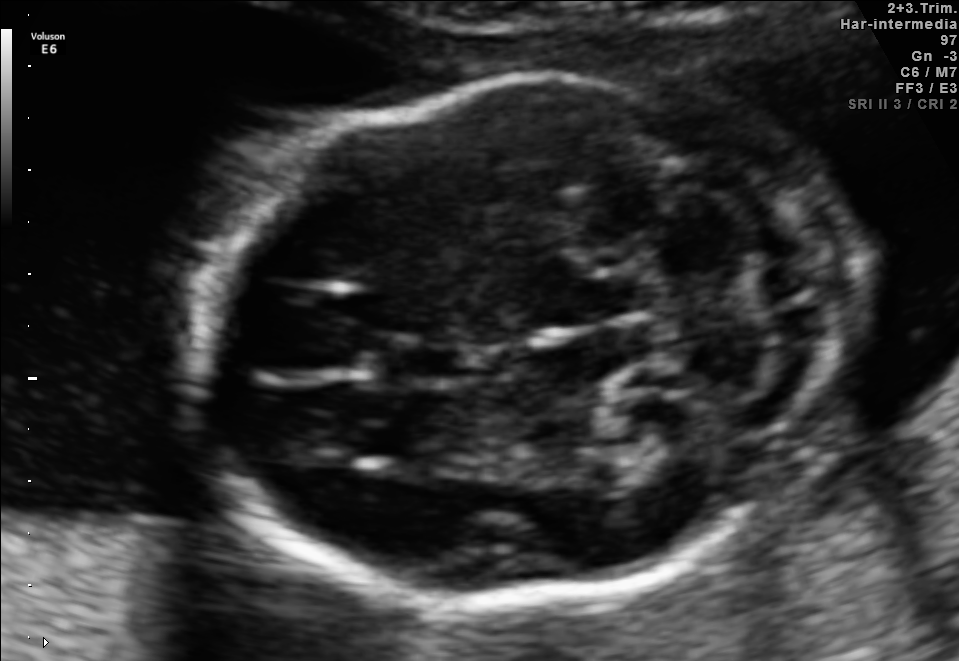
In this fetal brain, trans-cerebellum plane, give the bounding box of the cavum septum pellucidum.

[390,337,478,382]